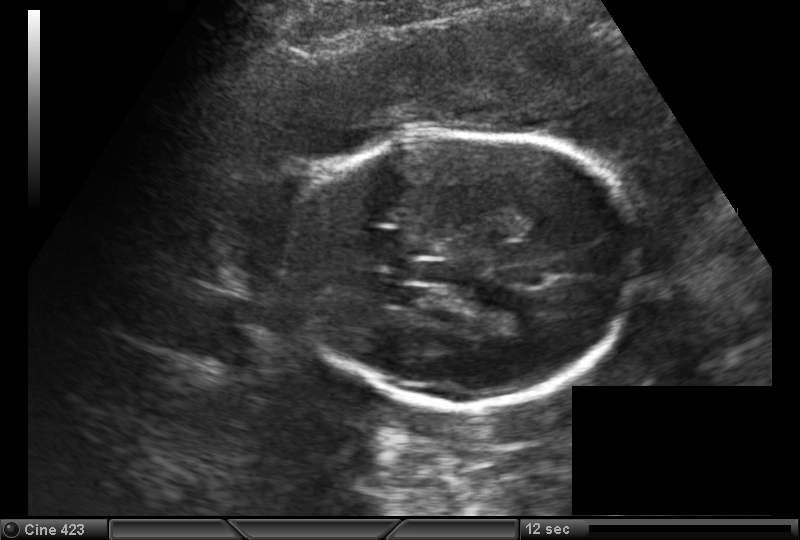
Fetal head ultrasound. Image width: 138.2 mm. Locate the fetal head and, if visible, the cavum septum pellucidum (CSP) and lateral ventricle (LV). Give bounding boxes as [x1,y1,x2,y2].

Head: [289,132,636,409]
CSP: [402,260,451,282]